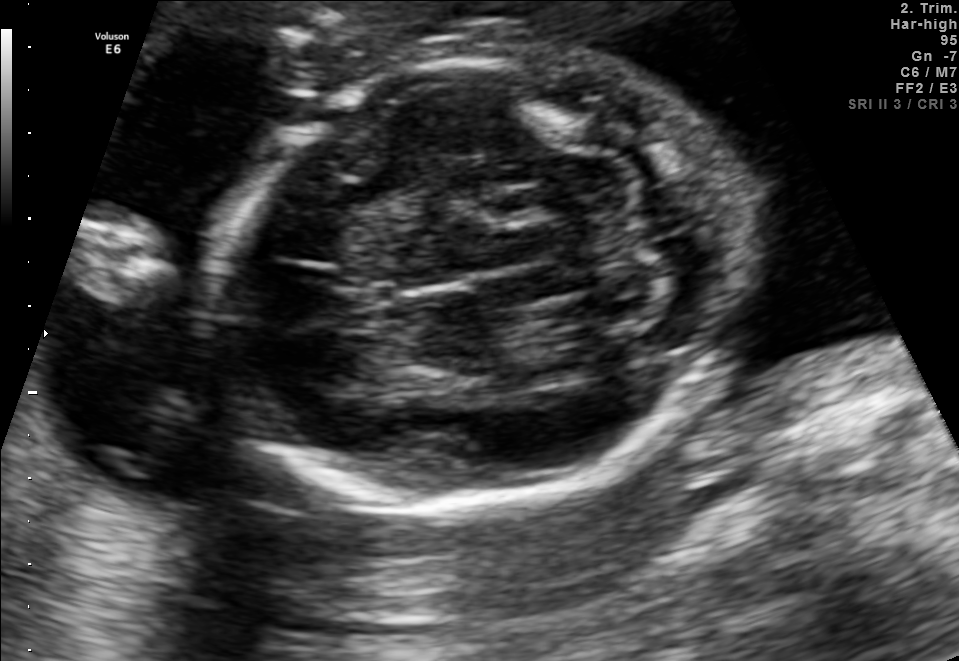
Fetal brain, trans-cerebellum plane. Where is the fetal head?

Head bounding box: [215,54,740,511]